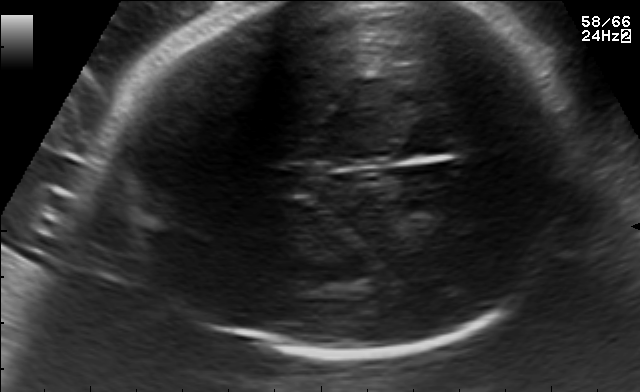
Identify the standard plane in this ultrasound image: fetal abdomen, fetal brain, fetal femur, fetal thorax, maternal cervix, or other. If it's fetal brain and one of the three standard brain planes (trans-thalamic, trans-cerebellum, trans-ventricular), name which.

Fetal brain (trans-thalamic plane)